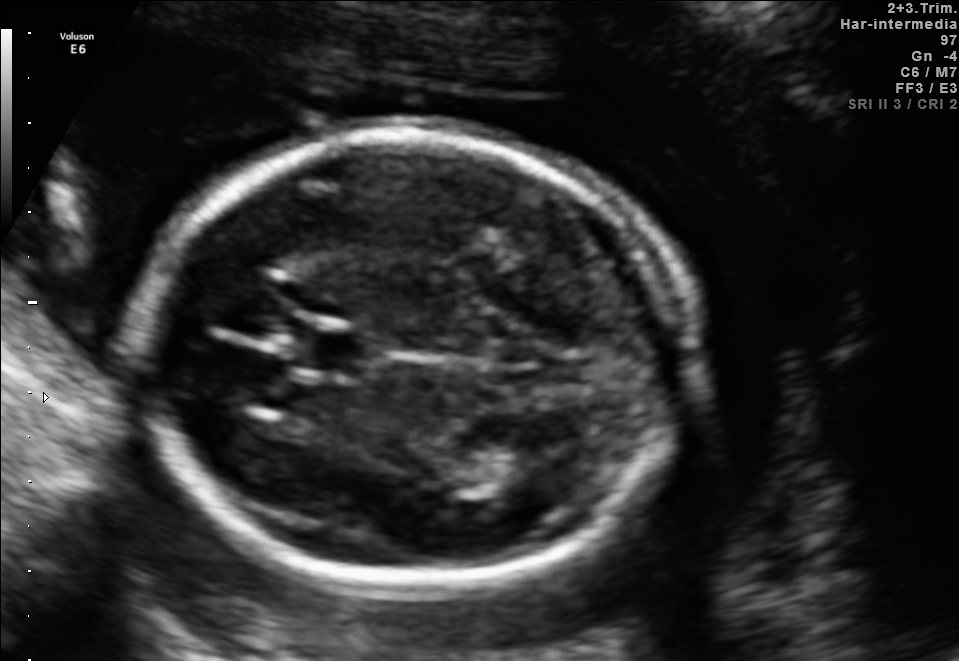
This is a 2D ultrasound frame. Does it show fetal abdomen, fetal brain, fetal femur, fetal thorax, maternal cervix, or other? If it's fetal brain and one of the three standard brain planes (trans-thalamic, trans-cerebellum, trans-ventricular), name which.

Fetal brain (trans-thalamic plane)